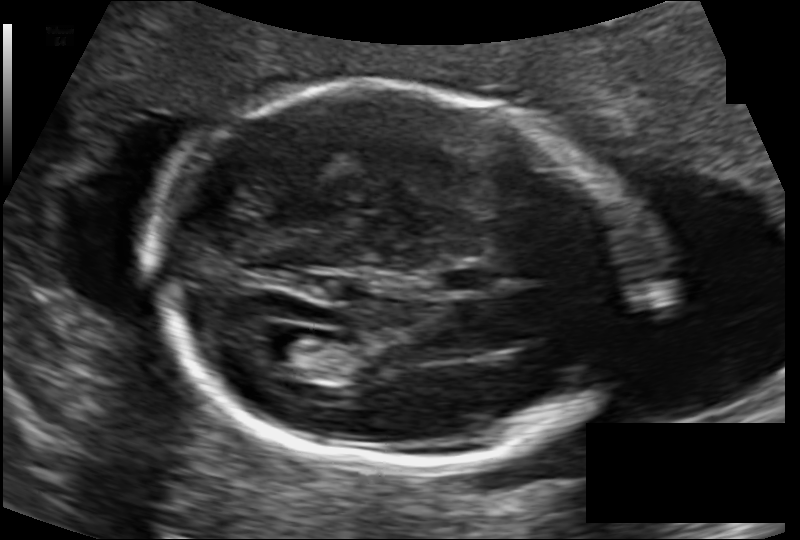
Fetal head ultrasound. Image width: 95.8 mm. Locate the lateral ventricle.

Lateral ventricle: [253,326,327,380]